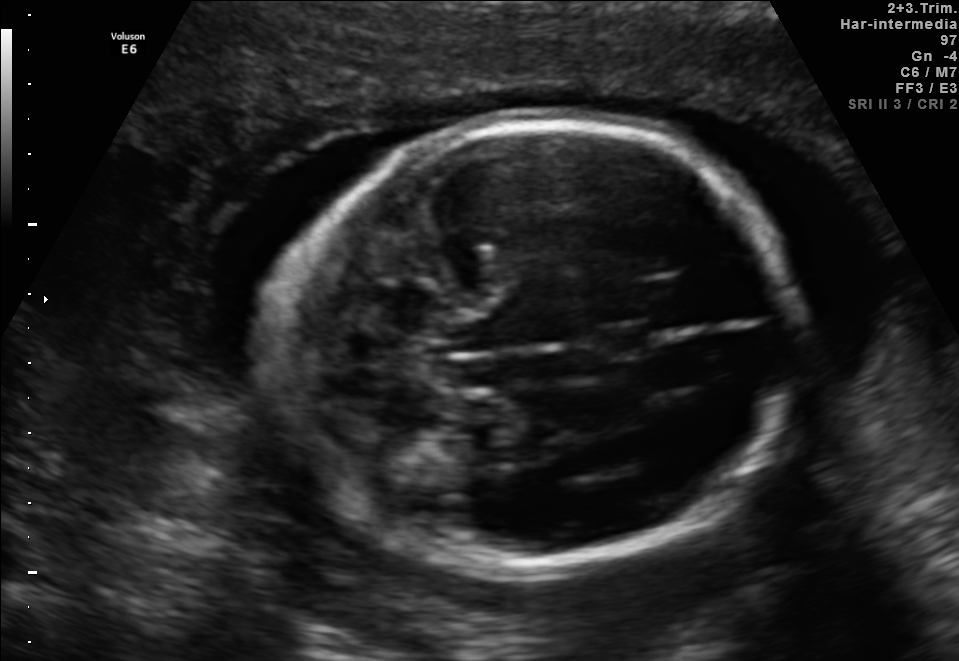
In this fetal brain, trans-cerebellum plane, give bounding boxes for the head outline, cavum septum pellucidum (CSP), and lateral ventricle (LV), where visible.

Head: [275,114,790,575]
CSP: [587,320,657,364]